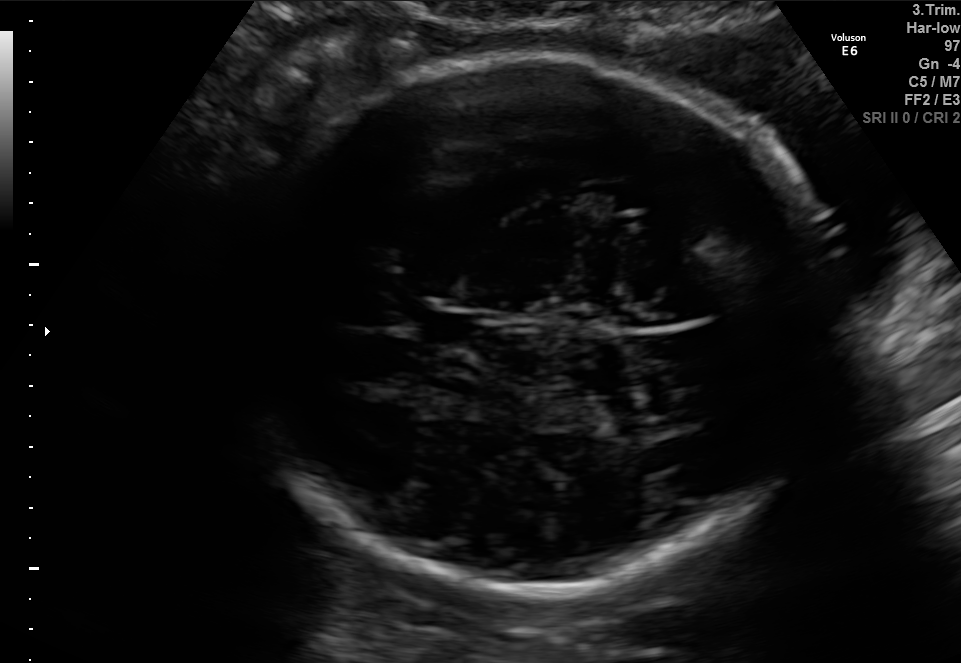
Fetal brain, trans-thalamic plane. Where is the cavum septum pellucidum?

CSP bounding box: [422,314,475,344]